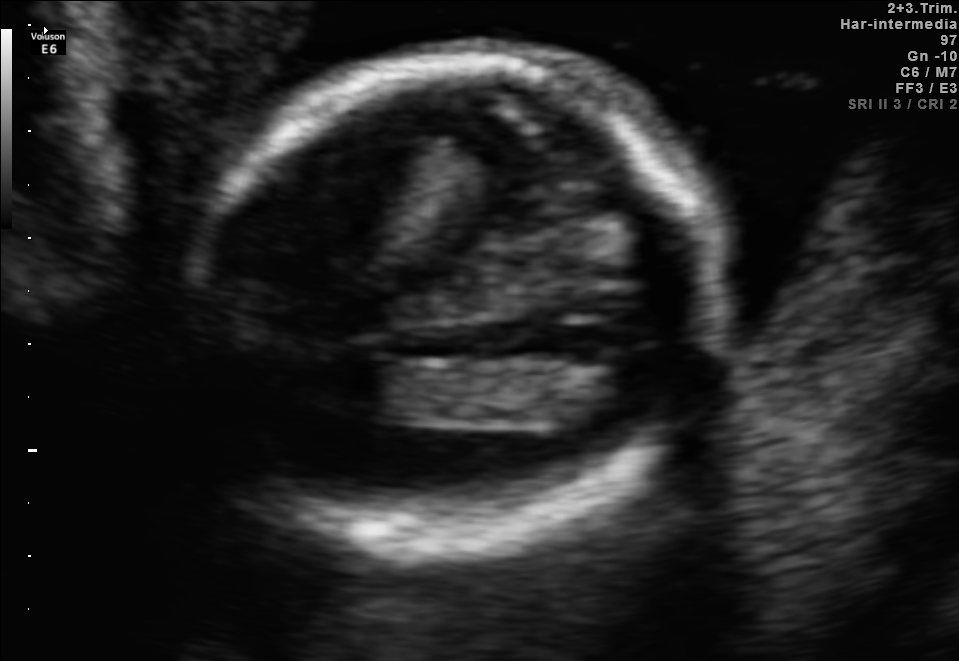
In this fetal brain, trans-thalamic plane, give the bounding box of the fetal head.

[181,57,720,538]